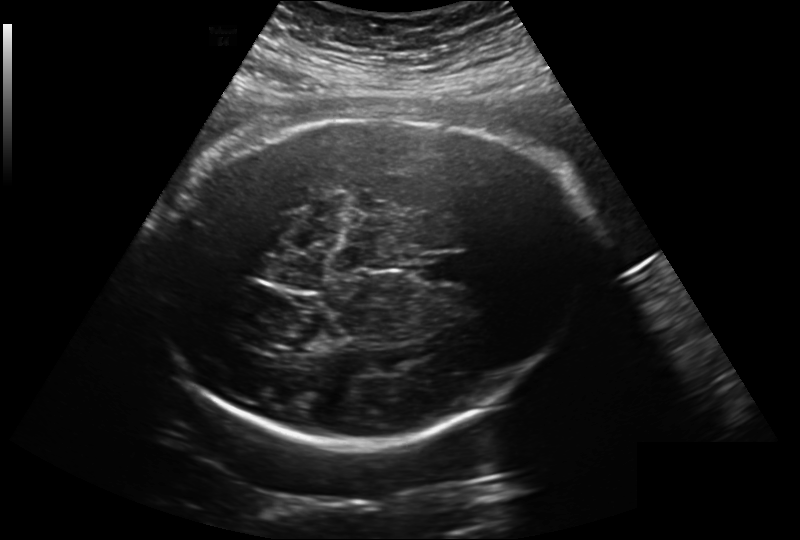
In this fetal head ultrasound, give the bounding box of the cavum septum pellucidum. Image width: 208.0 mm.

[418,253,470,285]